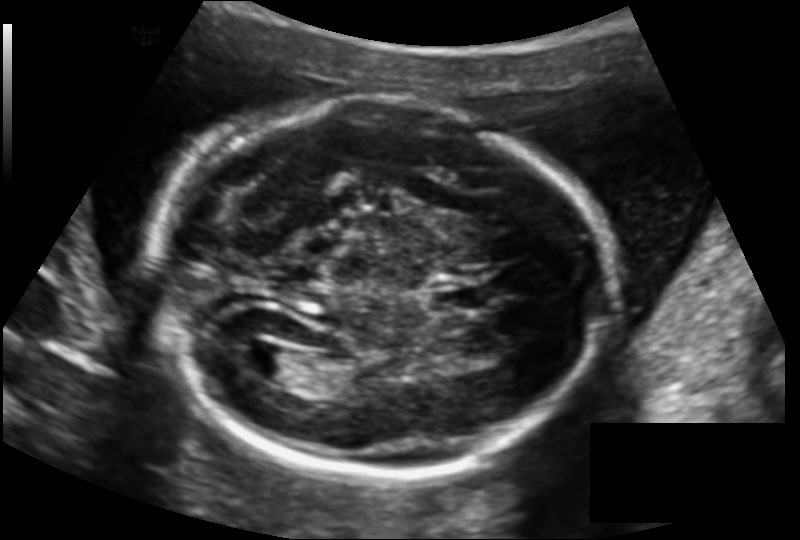
In this fetal head ultrasound, give the bounding box of the lateral ventricle. Image width: 116.1 mm.

[234,337,295,384]